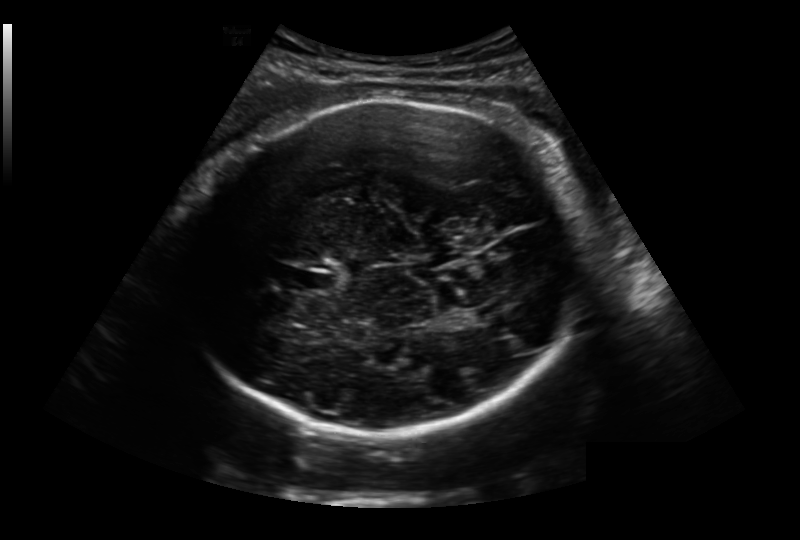
What is the fetal head circumference? Image width is 188.7 mm.

278.9 mm